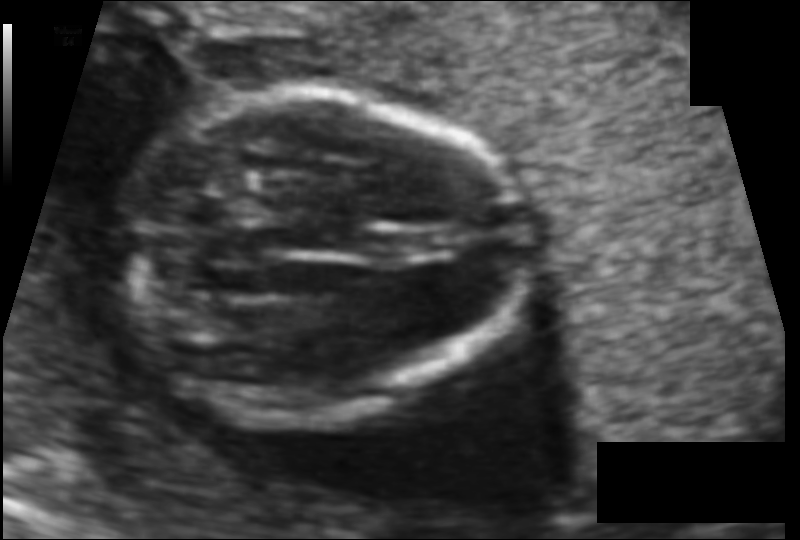
In this fetal head ultrasound, give the bounding box of the fetal head. Image width: 71.6 mm.

[124,91,524,422]